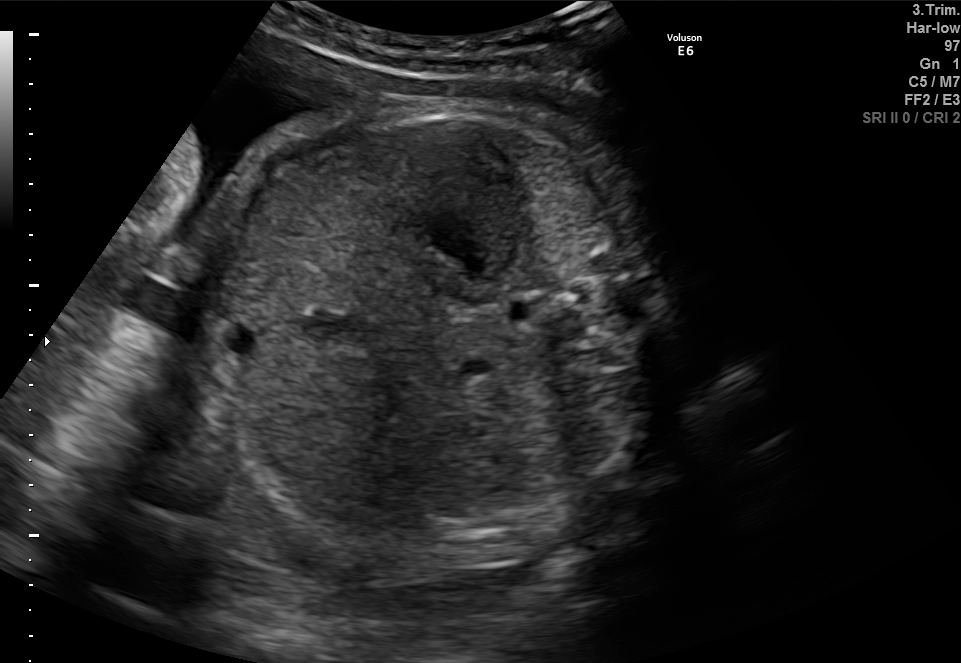
Which standard ultrasound plane is shown: fetal abdomen, fetal brain, fetal femur, fetal thorax, maternal cervix, or other? If it's fetal brain and one of the three standard brain planes (trans-thalamic, trans-cerebellum, trans-ventricular), name which.

Fetal abdomen